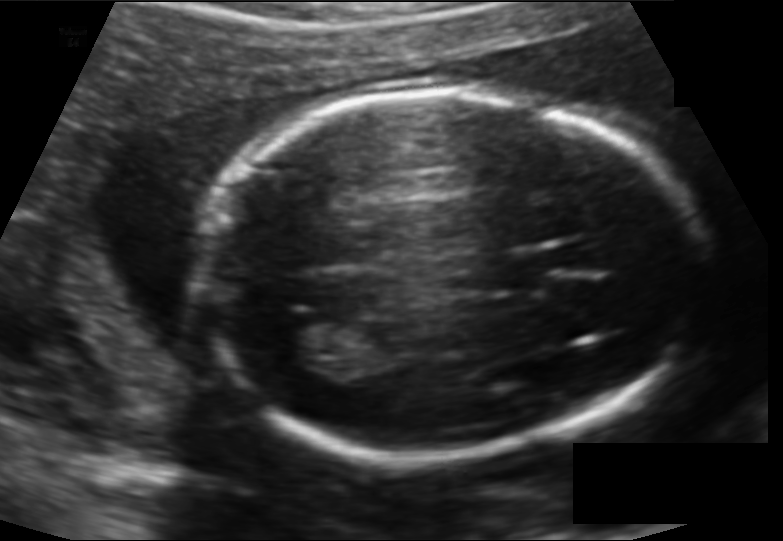
Fetal head ultrasound. Image width: 100.2 mm. Give [x1,y1,x2,y2] bounding boxes for each visible structure among: fetal head, CSP, LV.

Head: [191,92,698,455]
CSP: [483,251,545,292]
Lateral ventricle: [264,308,343,370]